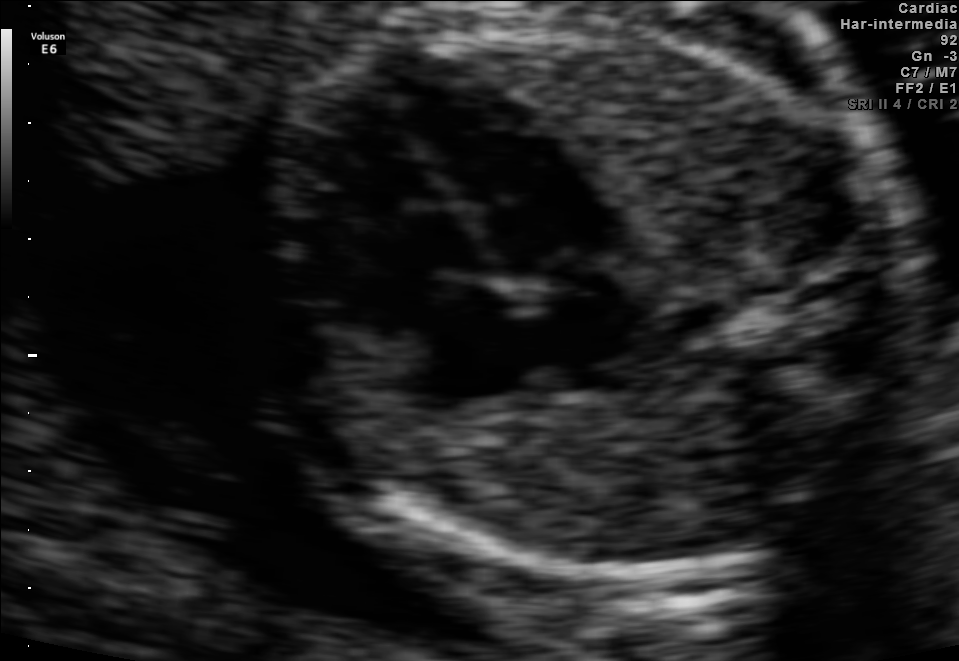
This is a 2D ultrasound frame. Does it show fetal abdomen, fetal brain, fetal femur, fetal thorax, maternal cervix, or other? If it's fetal brain and one of the three standard brain planes (trans-thalamic, trans-cerebellum, trans-ventricular), name which.

Fetal thorax